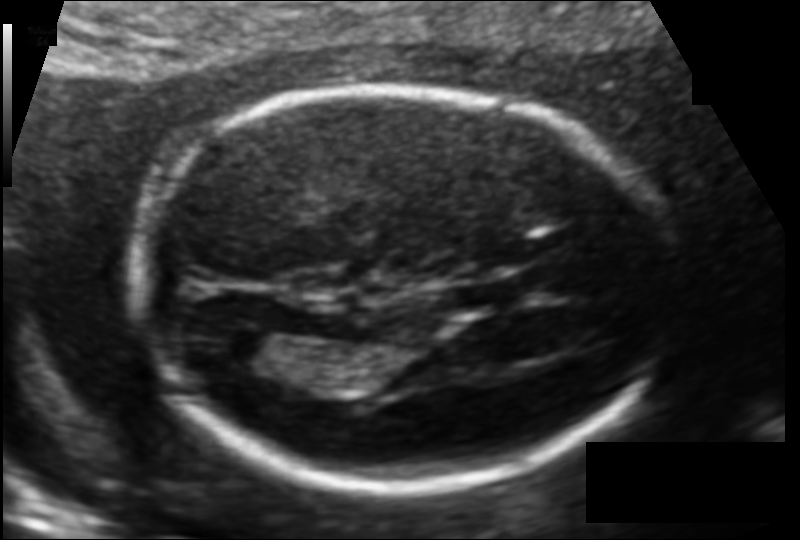
Measure the fetal head circumference shown in this ultrasound image. Image width: 87.0 mm.

Head circumference: 166.4 mm.